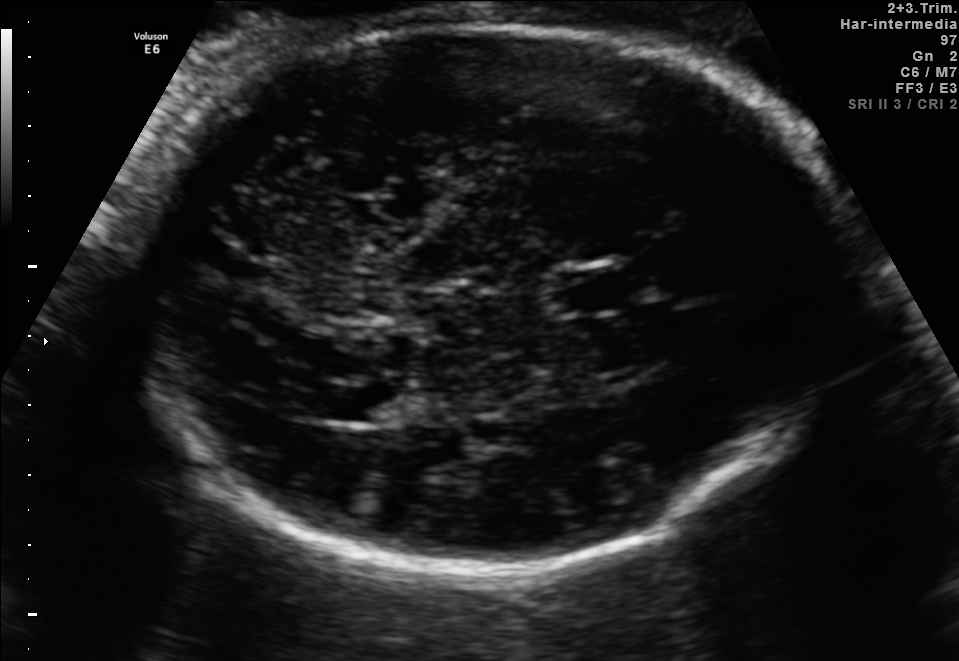
Fetal brain, trans-thalamic plane. Give [x1,y1,x2,y2] bounding boxes for each visible structure among: fetal head, CSP, LV.

Head: [135,26,852,569]
CSP: [555,264,633,312]
Lateral ventricle: [305,383,391,424]